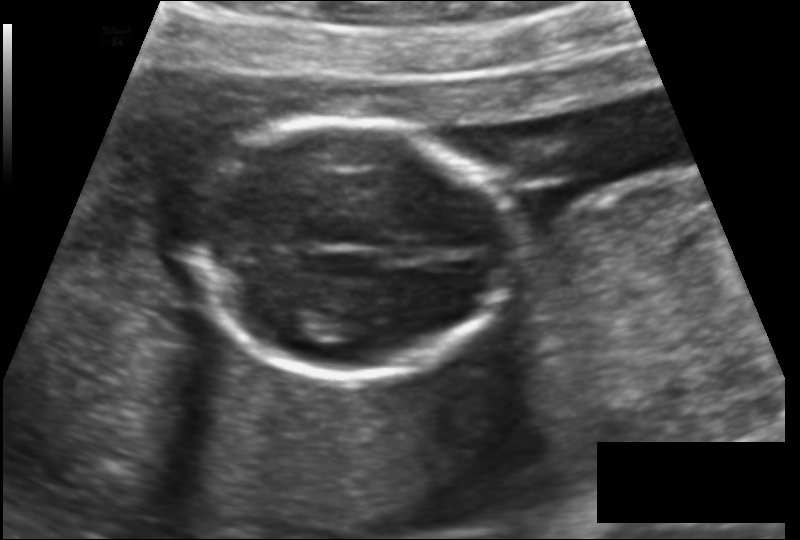
In this fetal head ultrasound, give the bounding box of the fetal head. Image width: 109.0 mm.

[189,122,515,377]